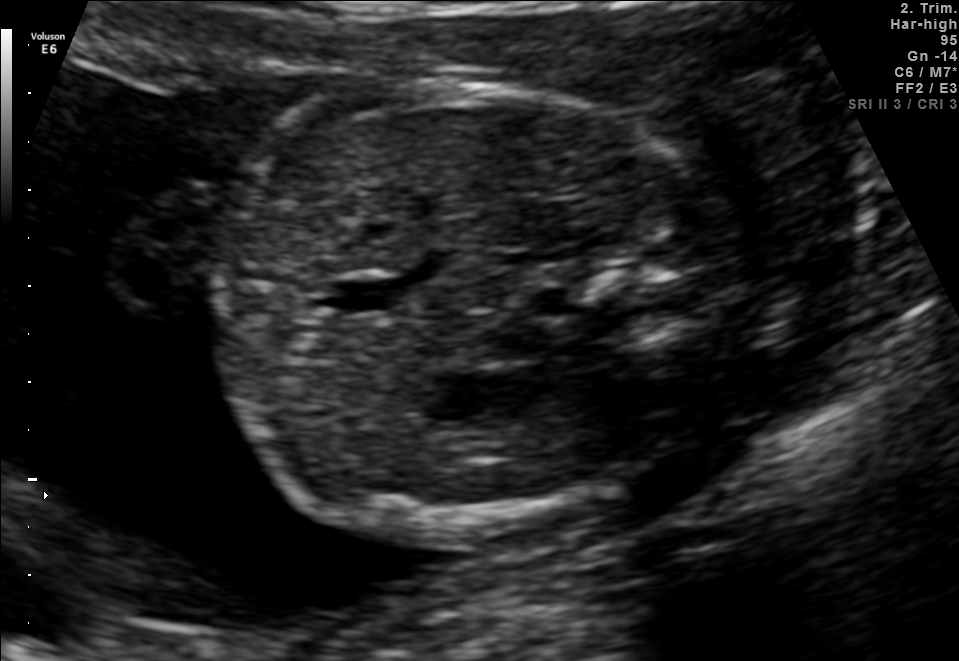
This is a 2D ultrasound frame. Does it show fetal abdomen, fetal brain, fetal femur, fetal thorax, maternal cervix, or other? If it's fetal brain and one of the three standard brain planes (trans-thalamic, trans-cerebellum, trans-ventricular), name which.

Fetal abdomen